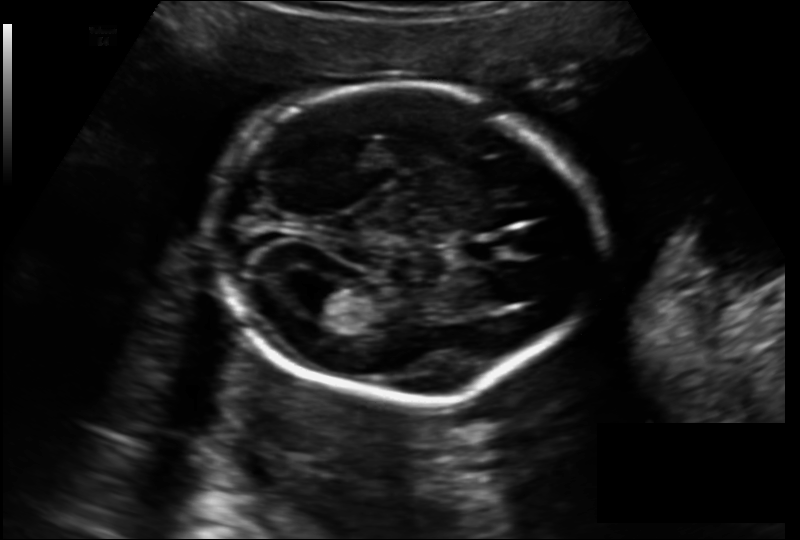
Fetal head ultrasound. Image width: 125.9 mm. Where is the fetal head?

Head bounding box: [208,87,592,403]